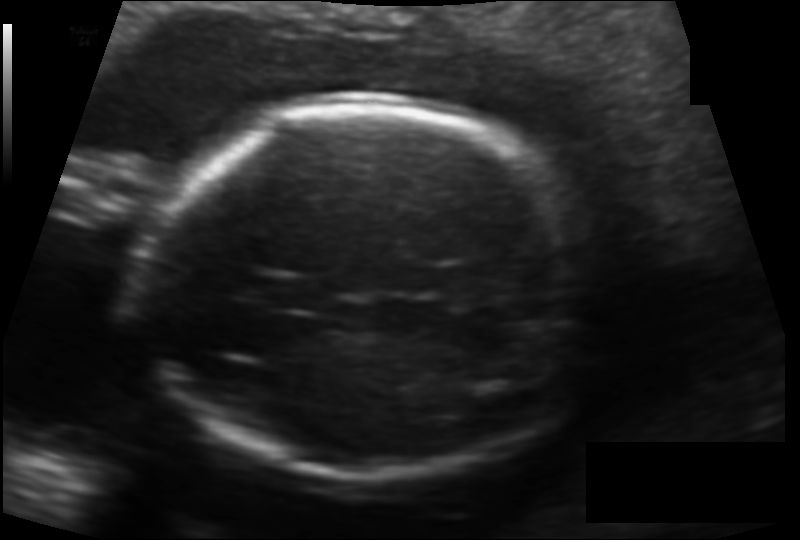
What is the fetal head circumference? Image width is 105.8 mm.

174.8 mm